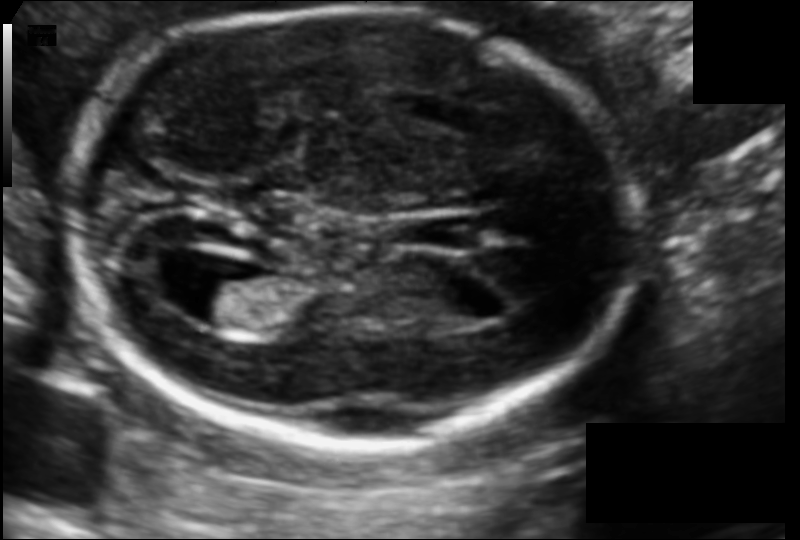
Fetal head ultrasound. Image width: 83.9 mm. Locate the fetal head.

Head: [69,6,631,448]